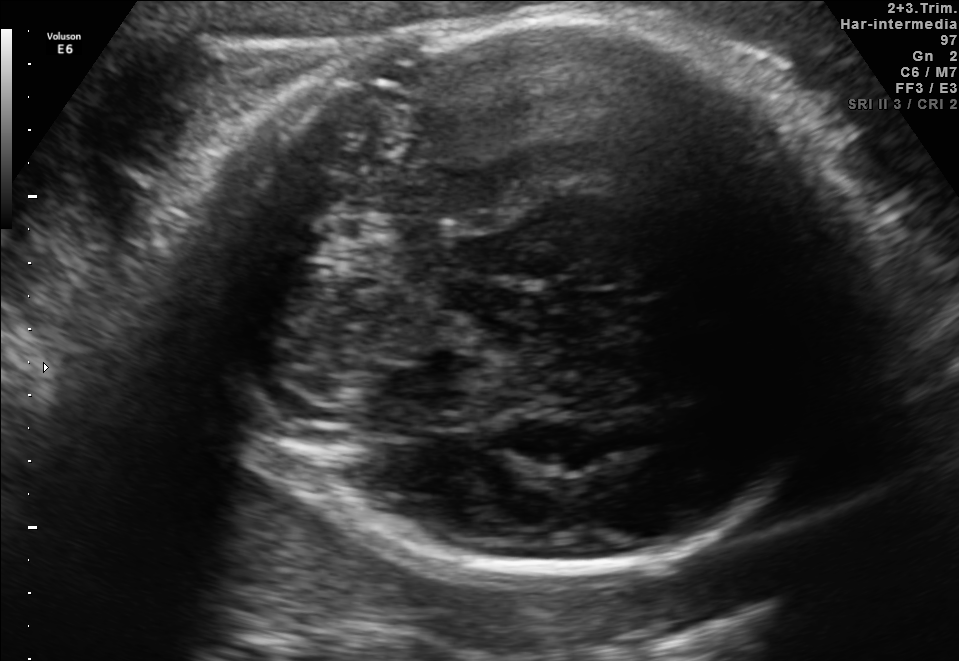
In this fetal brain, trans-thalamic plane, give the bounding box of the fetal head.

[203,9,864,582]